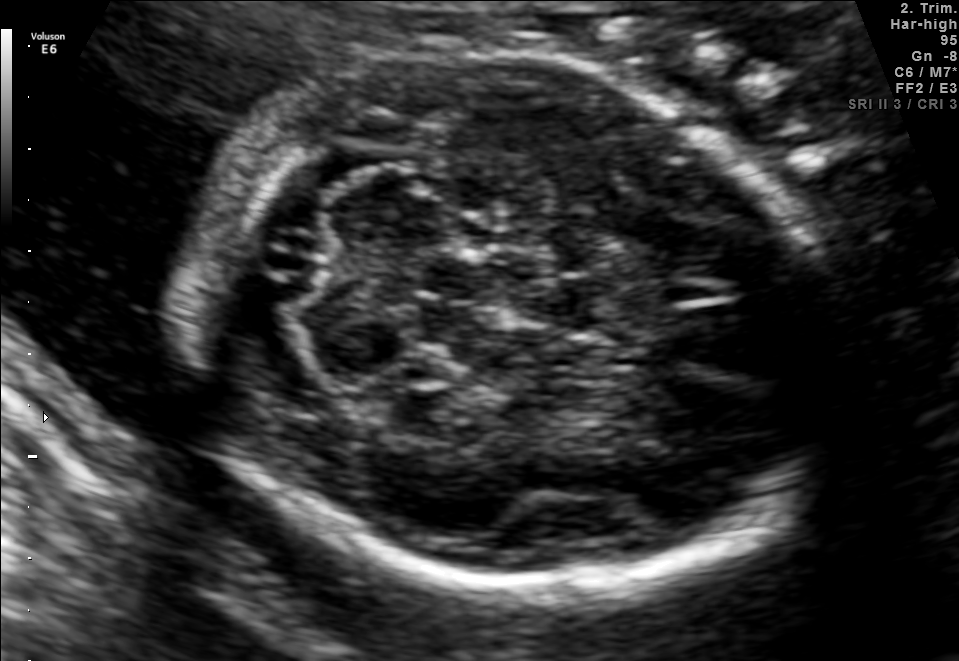
Fetal brain, trans-cerebellum plane. Give [x1,y1,x2,y2] bounding boxes for each visible structure among: fetal head, CSP, LV.

Head: [187,59,834,592]